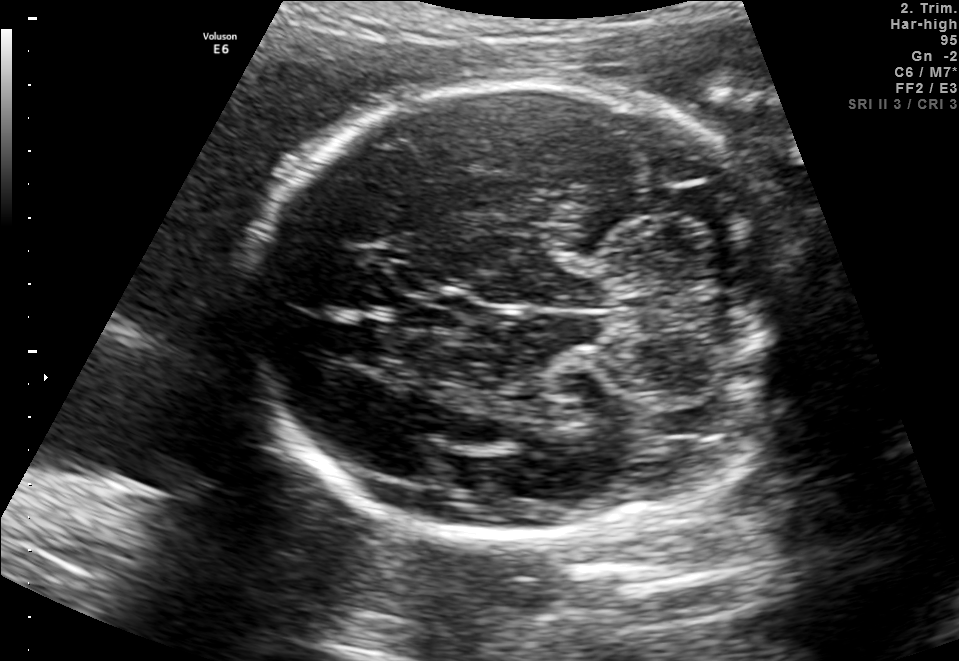
In this fetal brain, trans-cerebellum plane, give the bounding box of the cavum septum pellucidum.

[402,292,466,332]